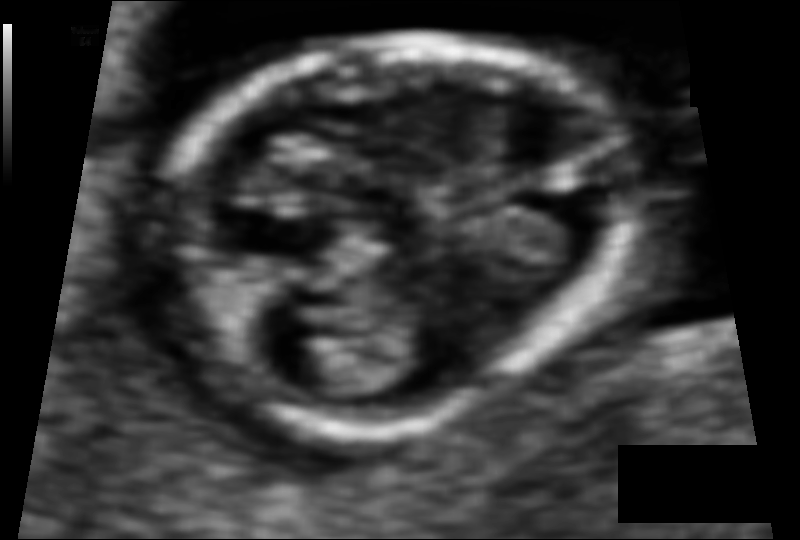
In this fetal head ultrasound, give bounding boxes for the head outline, cavum septum pellucidum (CSP), and lateral ventricle (LV), where visible. Image width: 47.7 mm.

Head: [153,36,624,426]